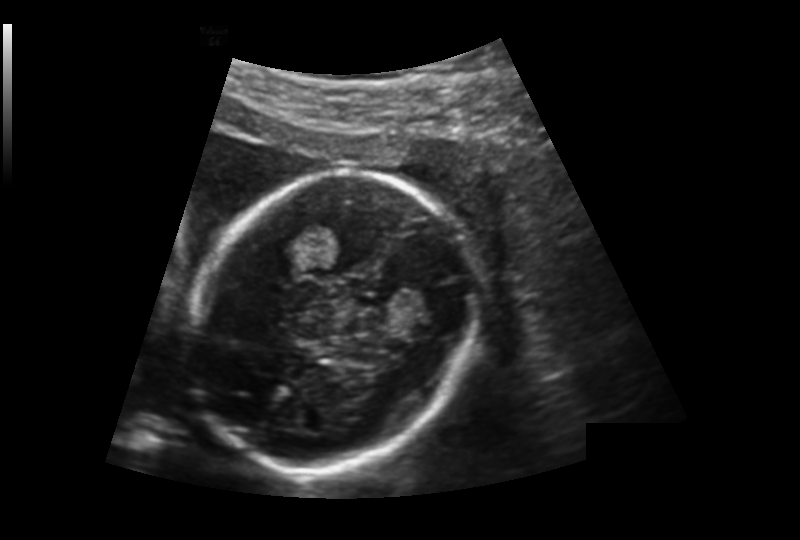
Estimate the fetal head circumference from this 2D ultrasound.

Head circumference: 165.7 mm (image width 140.4 mm).